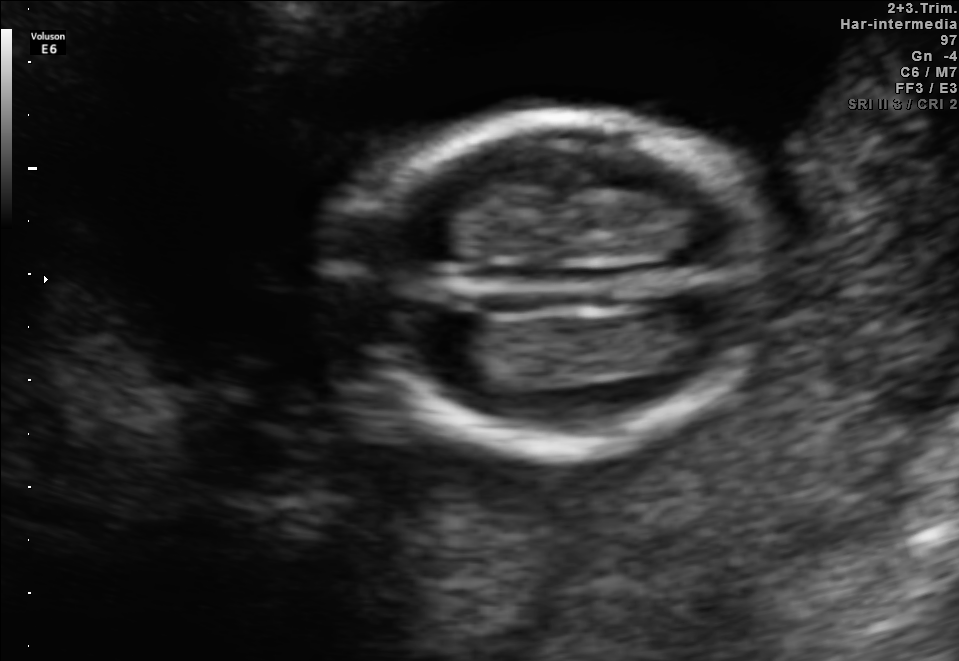
Fetal brain, trans-thalamic plane. Locate the fetal head and, if visible, the cavum septum pellucidum (CSP) and lateral ventricle (LV). Give bounding boxes as [x1,y1,x2,y2].

Head: [331,111,778,450]